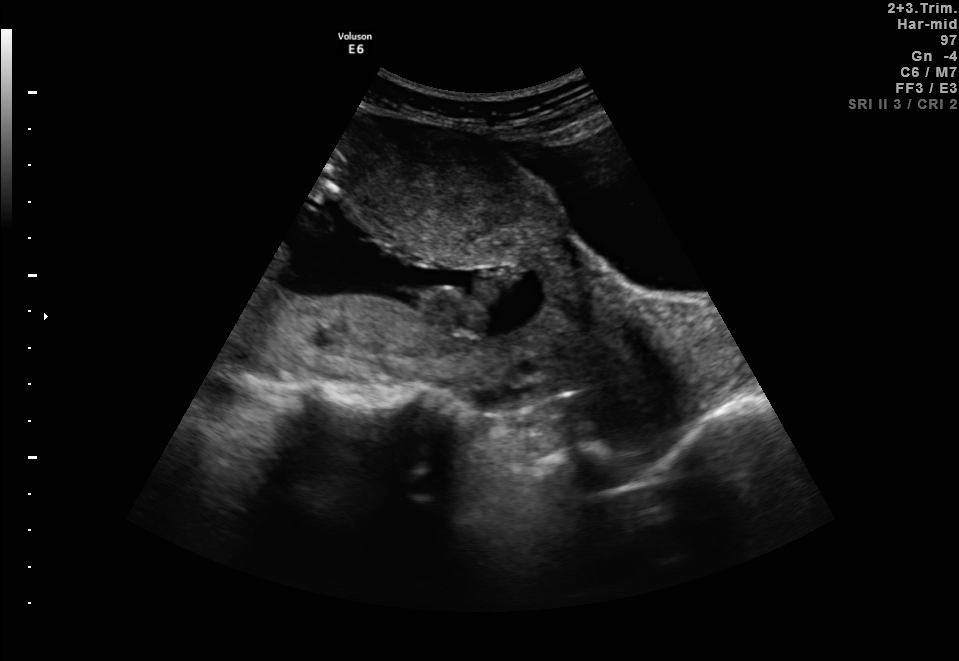
Identify the standard plane in this ultrasound image: fetal abdomen, fetal brain, fetal femur, fetal thorax, maternal cervix, or other. If it's fetal brain and one of the three standard brain planes (trans-thalamic, trans-cerebellum, trans-ventricular), name which.

Other